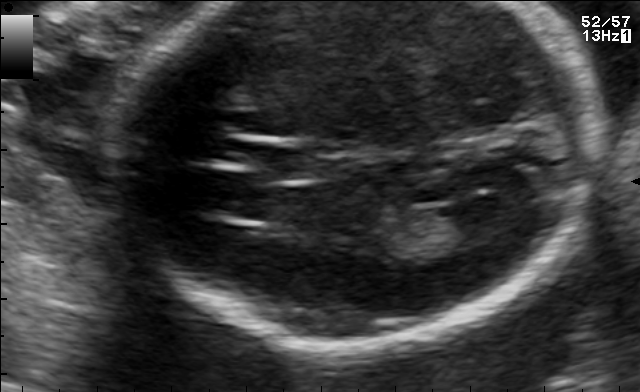
Fetal brain, trans-ventricular plane. Where is the lateral ventricle?

Lateral ventricle bounding box: [435,185,521,247]